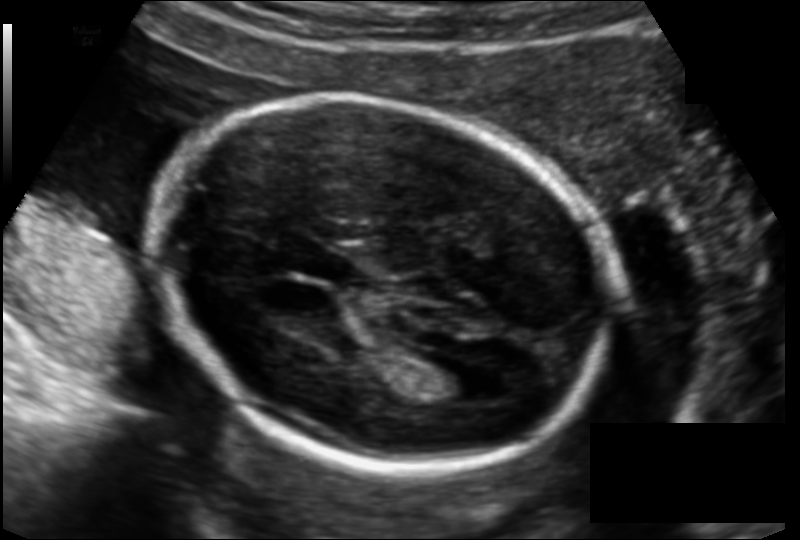
Measure the fetal head circumference shown in this ultrasound image. Image width: 107.7 mm.

Head circumference: 180.3 mm.